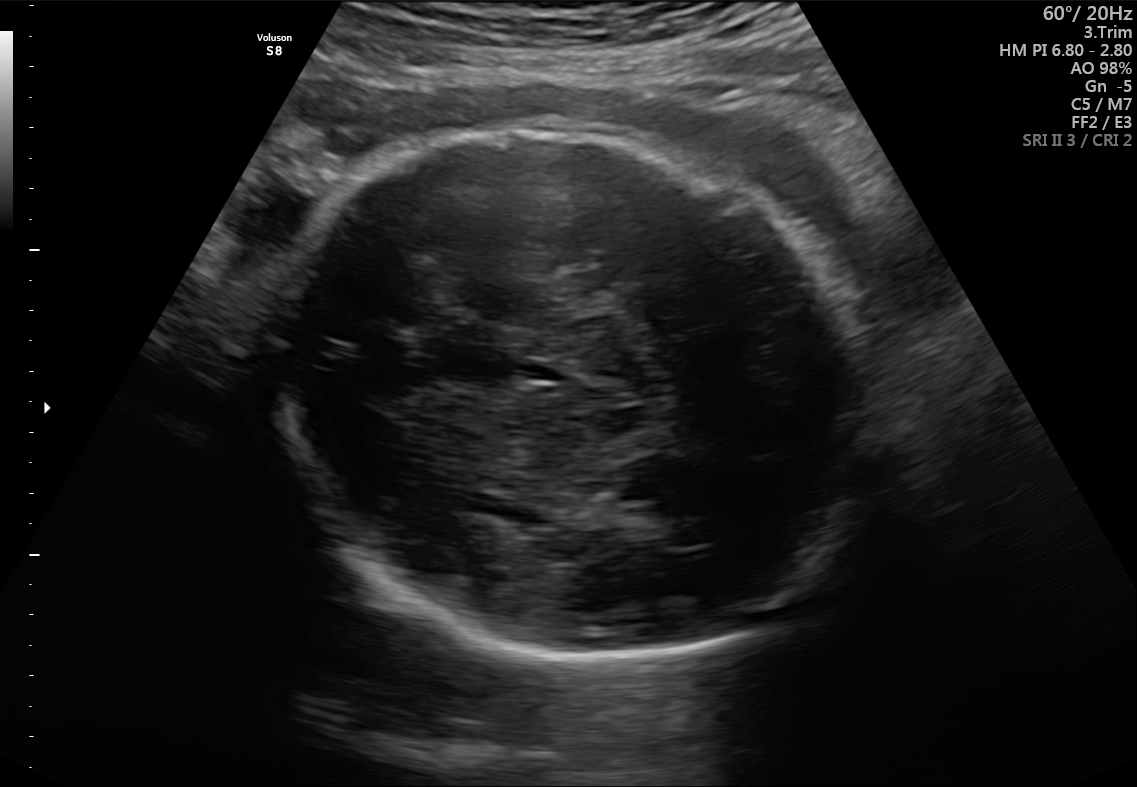
In this fetal brain, trans-thalamic plane, give bounding boxes for the head outline, cavum septum pellucidum (CSP), and lateral ventricle (LV), where visible.

Head: [262,132,880,667]
CSP: [526,361,564,383]